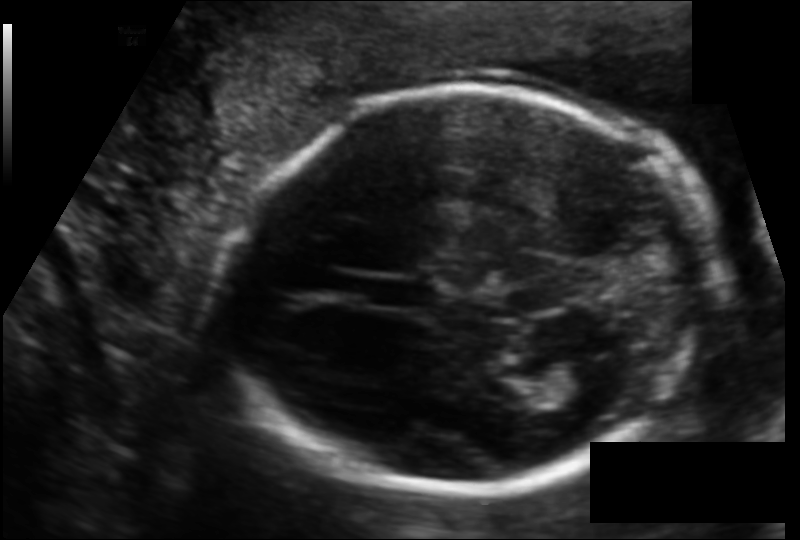
In this fetal head ultrasound, give the bounding box of the fetal head. Image width: 95.3 mm.

[232,83,717,491]